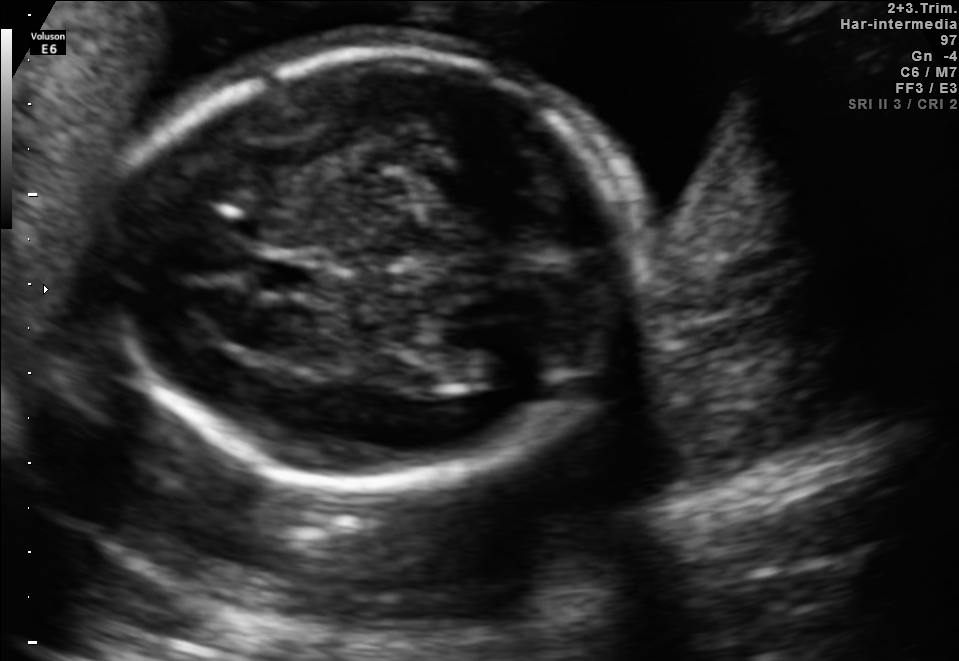
Fetal brain, trans-thalamic plane. Where is the cavum septum pellucidum?

CSP bounding box: [255,260,323,294]